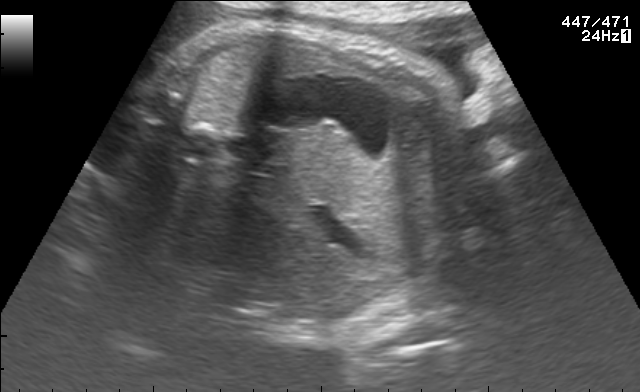
Classify this ultrasound image as one of these — fetal abdomen, fetal brain, fetal femur, fetal thorax, maternal cervix, or other. If it's fetal brain and one of the three standard brain planes (trans-thalamic, trans-cerebellum, trans-ventricular), name which.

Fetal abdomen